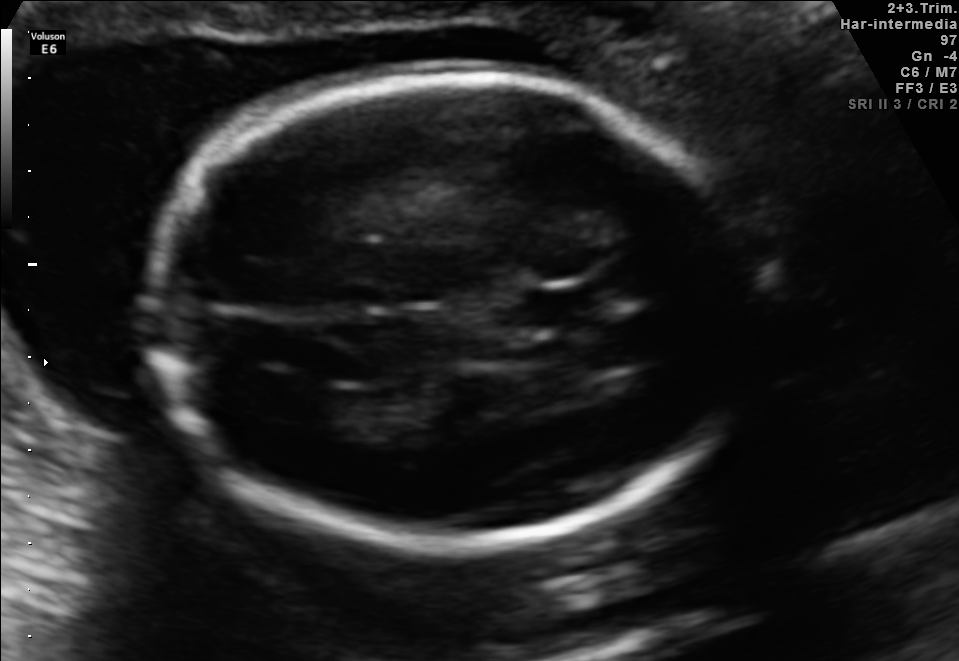
Fetal brain, trans-ventricular plane. Locate the lateral ventricle.

Lateral ventricle: [270,377,345,434]